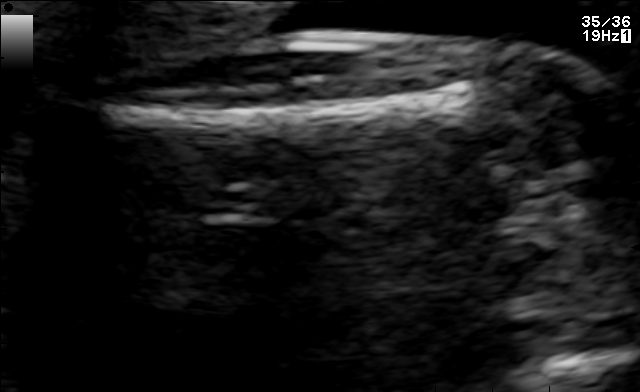
Identify the standard plane in this ultrasound image: fetal abdomen, fetal brain, fetal femur, fetal thorax, maternal cervix, or other. If it's fetal brain and one of the three standard brain planes (trans-thalamic, trans-cerebellum, trans-ventricular), name which.

Fetal femur